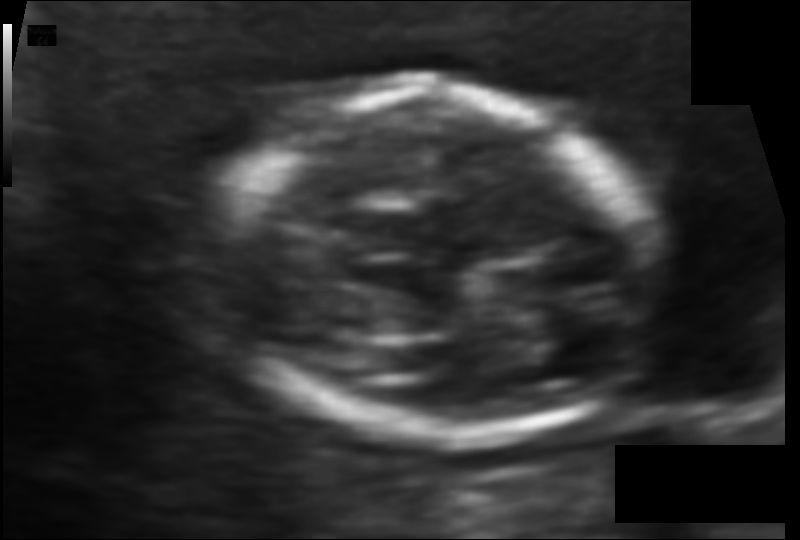
In this fetal head ultrasound, give bounding boxes for the head outline, cavum septum pellucidum (CSP), and lateral ventricle (LV), where visible. Image width: 66.1 mm.

Head: [200,87,657,441]